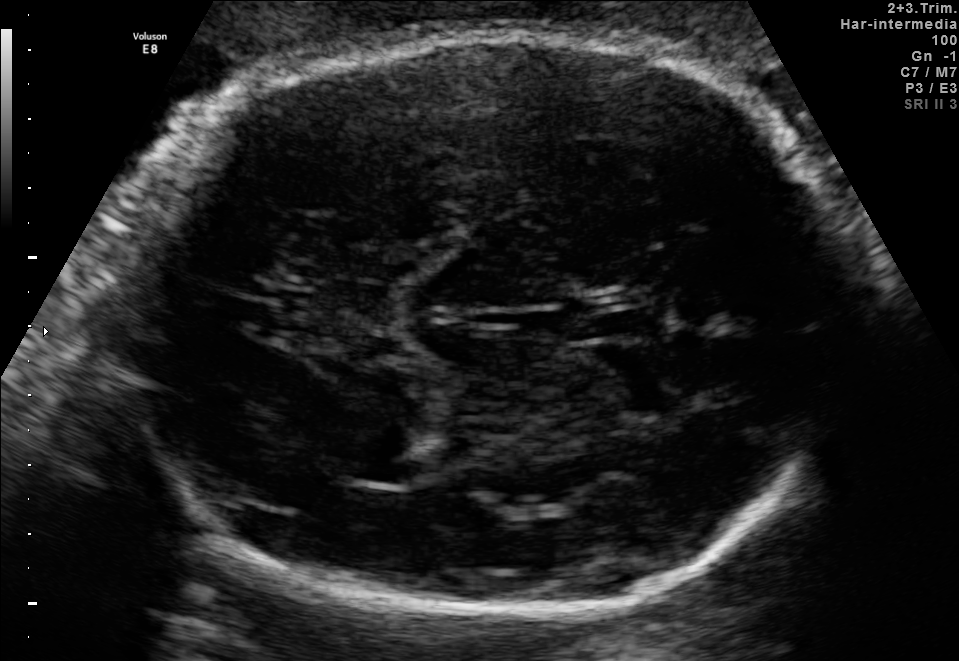
In this fetal brain, trans-thalamic plane, give the bounding box of the cavum septum pellucidum.

[581,307,639,342]